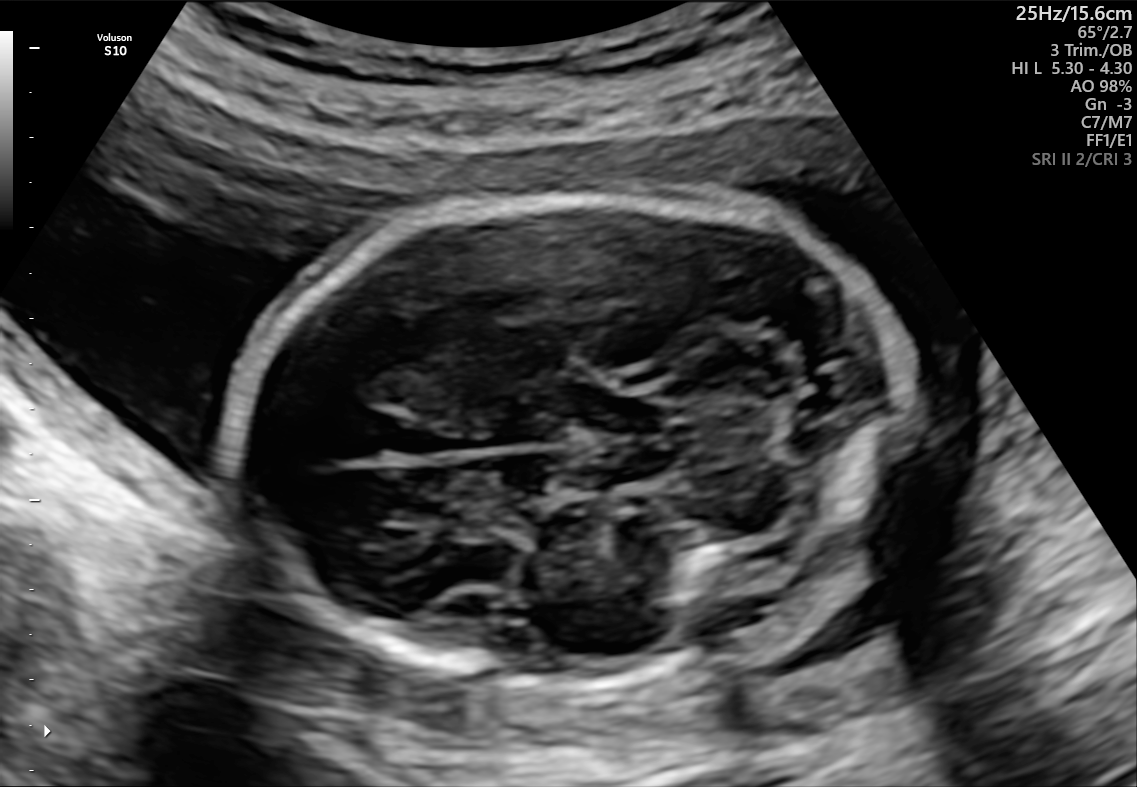
In this fetal brain, trans-cerebellum plane, give bounding boxes for the head outline, cavum septum pellucidum (CSP), and lateral ventricle (LV), where visible.

Head: [232,192,907,686]